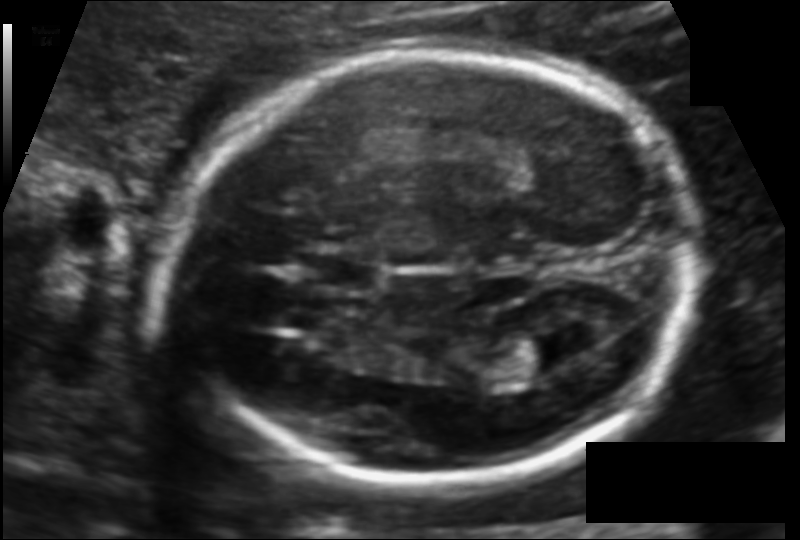
Fetal head ultrasound. Image width: 90.0 mm. Locate the fetal head and, if visible, the cavum septum pellucidum (CSP) and lateral ventricle (LV). Give bounding boxes as [x1,y1,x2,y2].

Head: [160,51,698,484]
CSP: [298,250,386,294]
Lateral ventricle: [492,336,577,380]